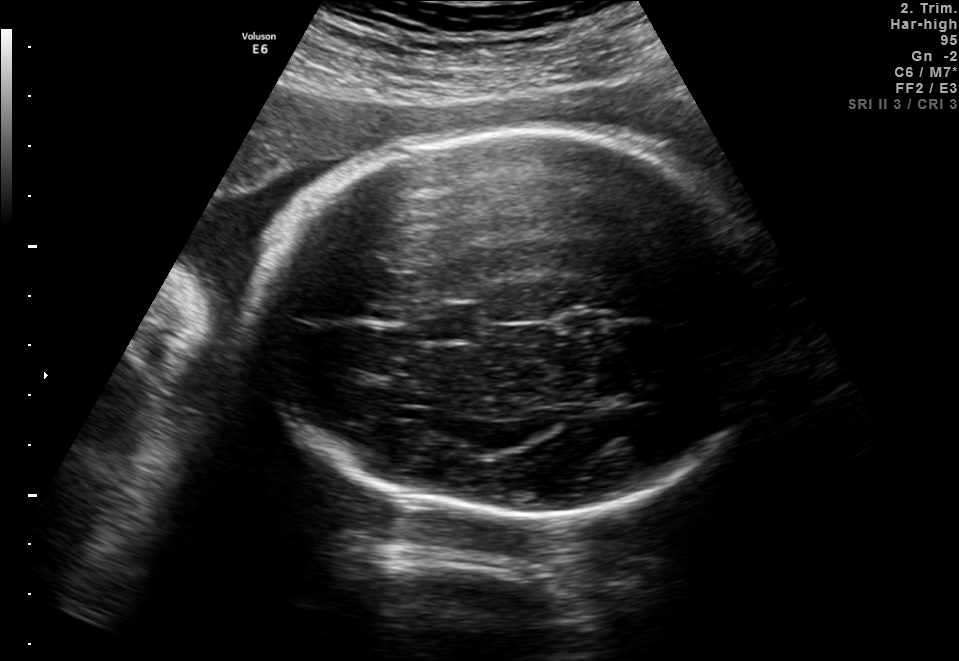
Fetal brain, trans-thalamic plane. Locate the cavum septum pellucidum.

CSP: [419,304,479,339]